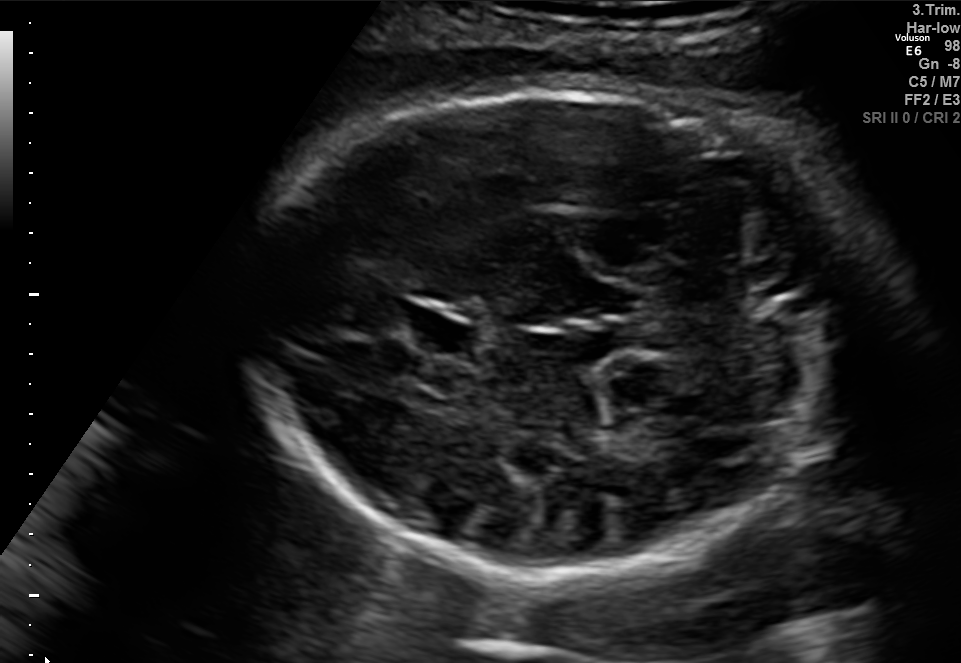
Fetal brain, trans-cerebellum plane. Locate the fetal head and, if visible, the cavum septum pellucidum (CSP) and lateral ventricle (LV). Give bounding boxes as [x1,y1,x2,y2].

Head: [254,88,836,575]
CSP: [391,296,480,364]